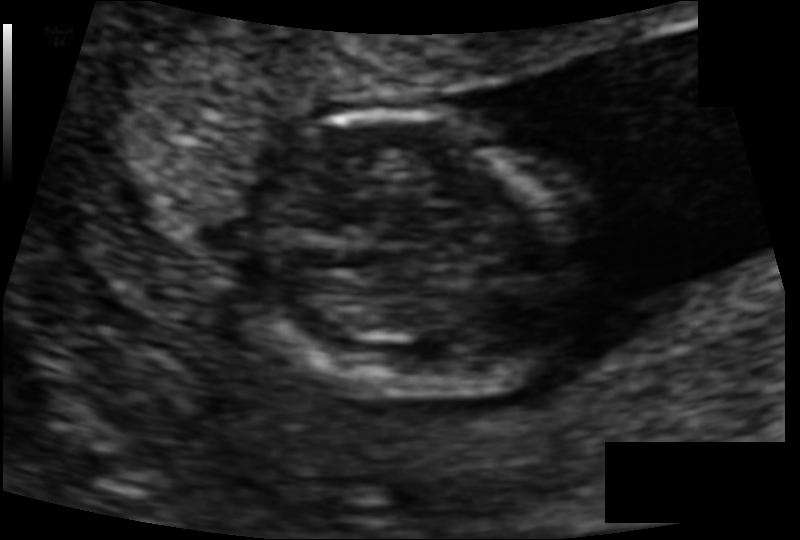
Fetal head ultrasound. Image width: 62.1 mm. Locate the fetal head and, if visible, the cavum septum pellucidum (CSP) and lateral ventricle (LV). Give bounding boxes as [x1,y1,x2,y2].

Head: [247,114,596,399]